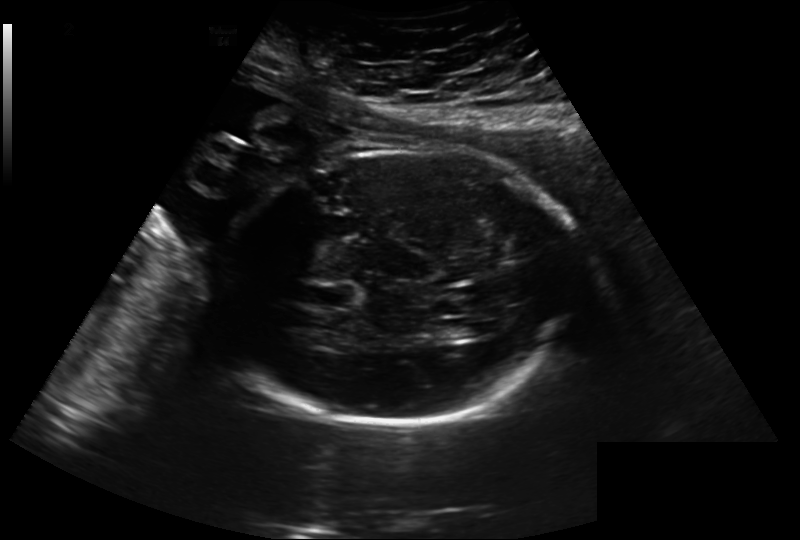
Fetal head ultrasound. Image width: 208.3 mm. Where is the fetal head?

Head bounding box: [215,150,576,423]